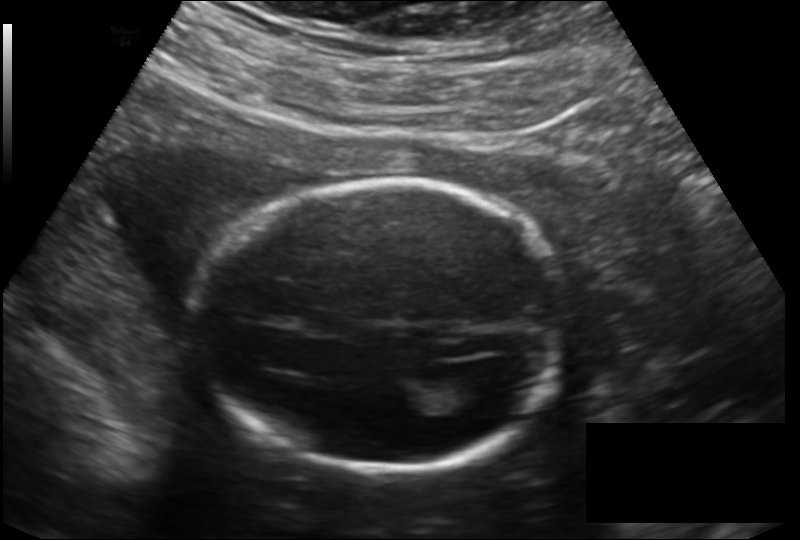
In this fetal head ultrasound, give the bounding box of the fetal head. Image width: 133.1 mm.

[200,181,565,473]